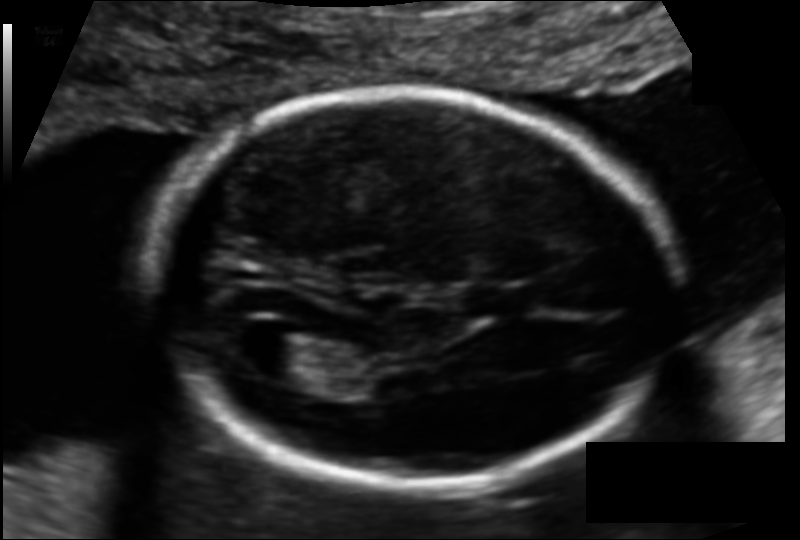
Measure the fetal head circumference shown in this ultrasound image. Image width: 91.1 mm.

Head circumference: 169.0 mm.